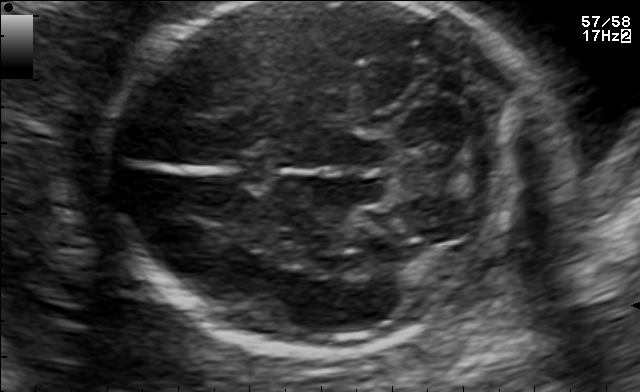
Classify this ultrasound image as one of these — fetal abdomen, fetal brain, fetal femur, fetal thorax, maternal cervix, or other. If it's fetal brain and one of the three standard brain planes (trans-thalamic, trans-cerebellum, trans-ventricular), name which.

Fetal brain (trans-cerebellum plane)